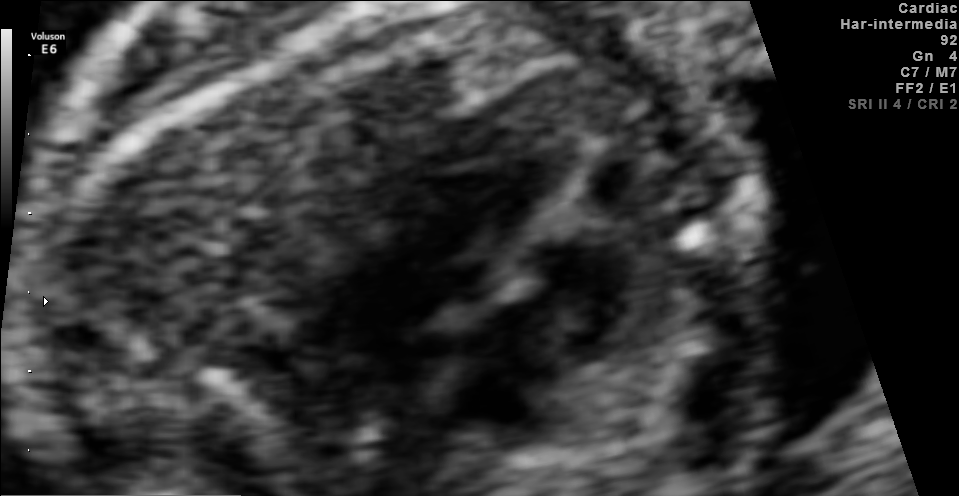
Which standard ultrasound plane is shown: fetal abdomen, fetal brain, fetal femur, fetal thorax, maternal cervix, or other? If it's fetal brain and one of the three standard brain planes (trans-thalamic, trans-cerebellum, trans-ventricular), name which.

Fetal thorax